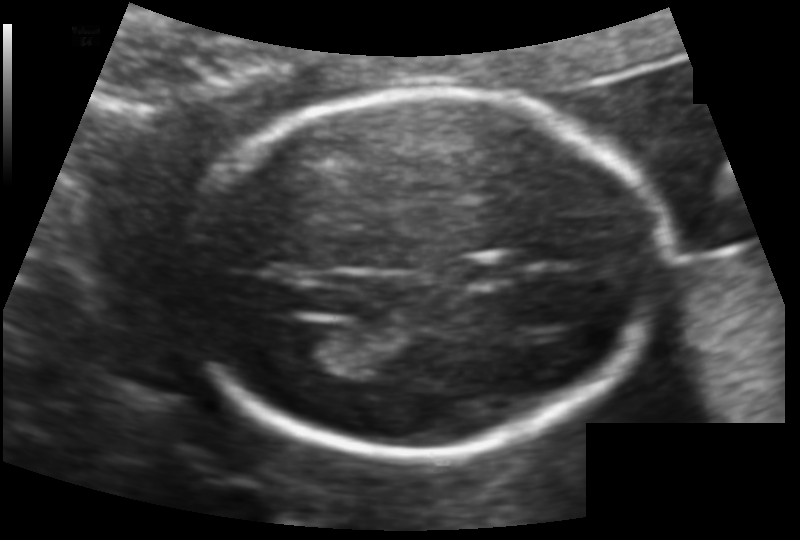
In this fetal head ultrasound, give the bounding box of the lateral ventricle. Image width: 90.1 mm.

[276,318,351,371]